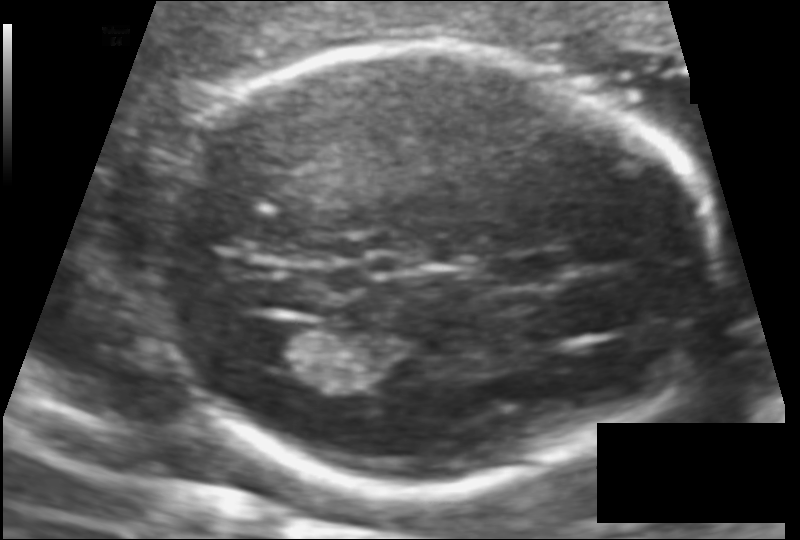
What is the fetal head circumference? Image width is 84.7 mm.

173.7 mm